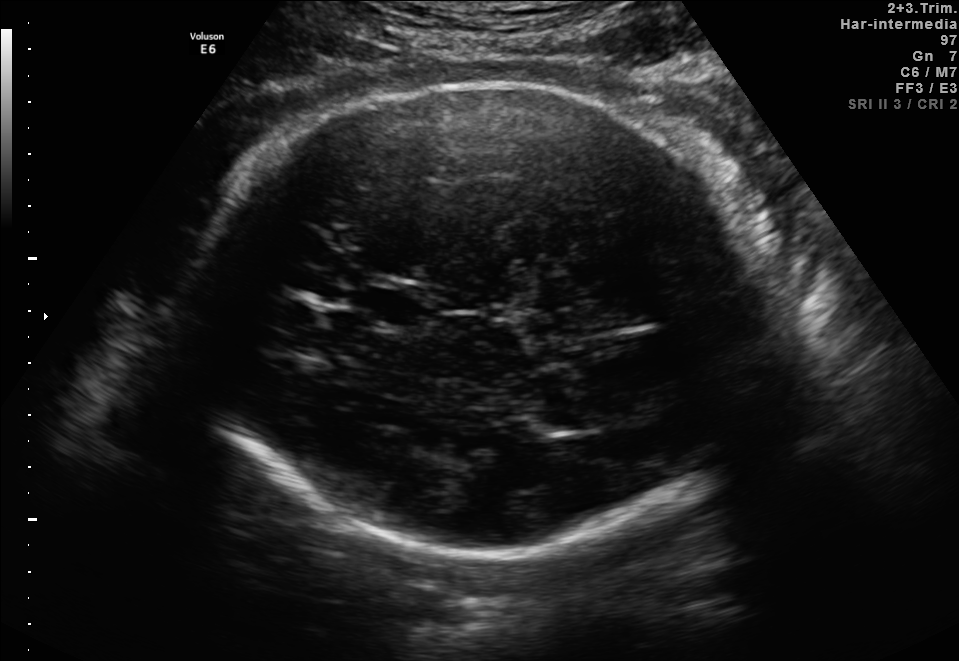
Fetal brain, trans-thalamic plane. Locate the fetal head.

Head: [186,85,785,562]